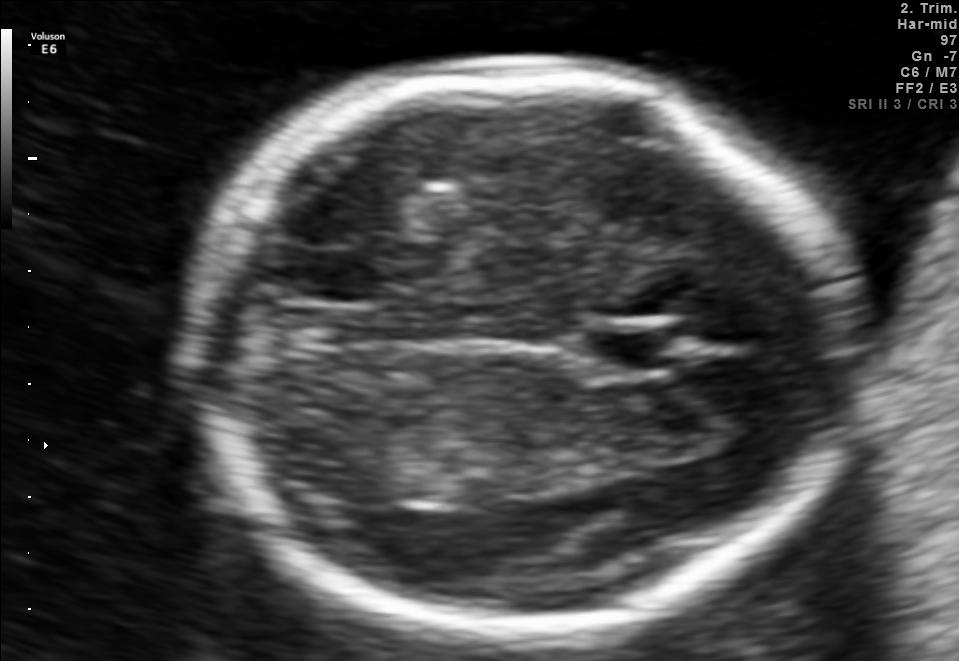
Fetal brain, trans-thalamic plane. Where is the cavum septum pellucidum?

CSP bounding box: [590,323,686,376]